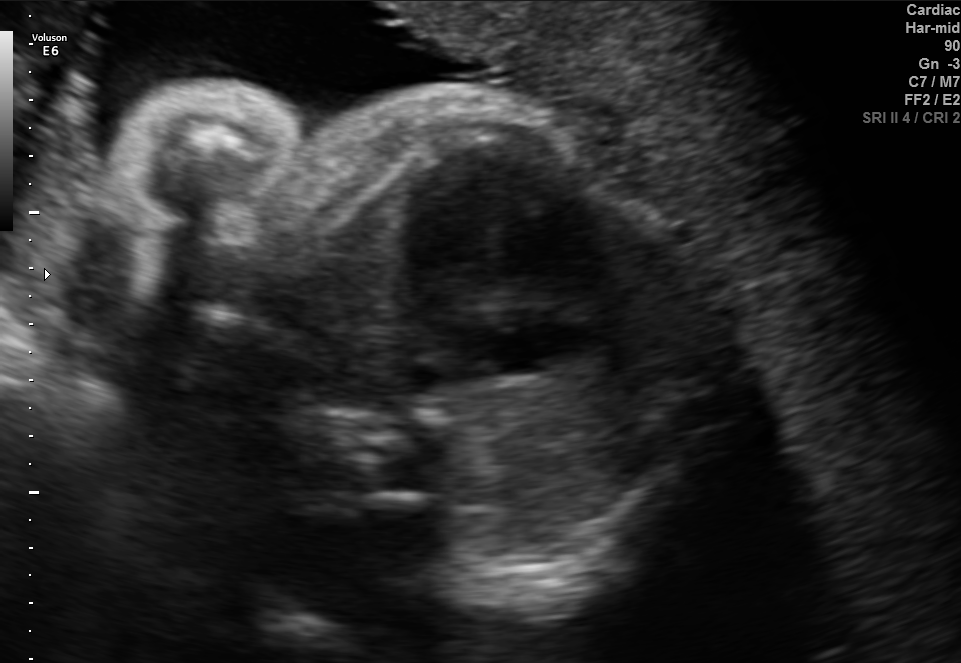
Identify the standard plane in this ultrasound image: fetal abdomen, fetal brain, fetal femur, fetal thorax, maternal cervix, or other. If it's fetal brain and one of the three standard brain planes (trans-thalamic, trans-cerebellum, trans-ventricular), name which.

Fetal thorax